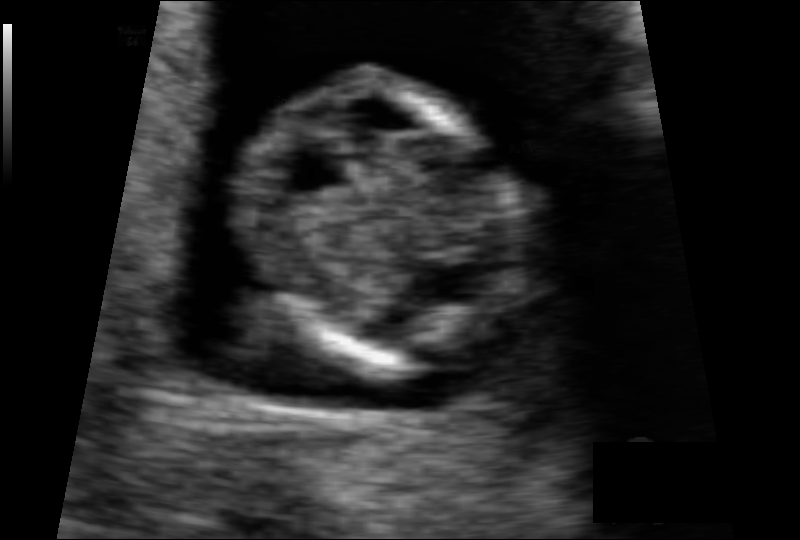
Estimate the fetal head circumference from this 2D ultrasound.

Head circumference: 70.1 mm (image width 59.9 mm).